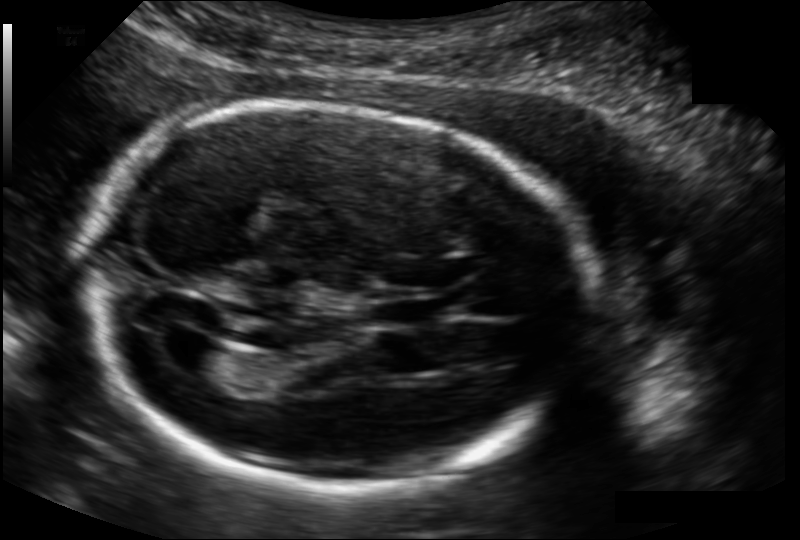
Fetal head ultrasound. Image width: 107.6 mm. Where is the fetal head?

Head bounding box: [90,107,586,489]